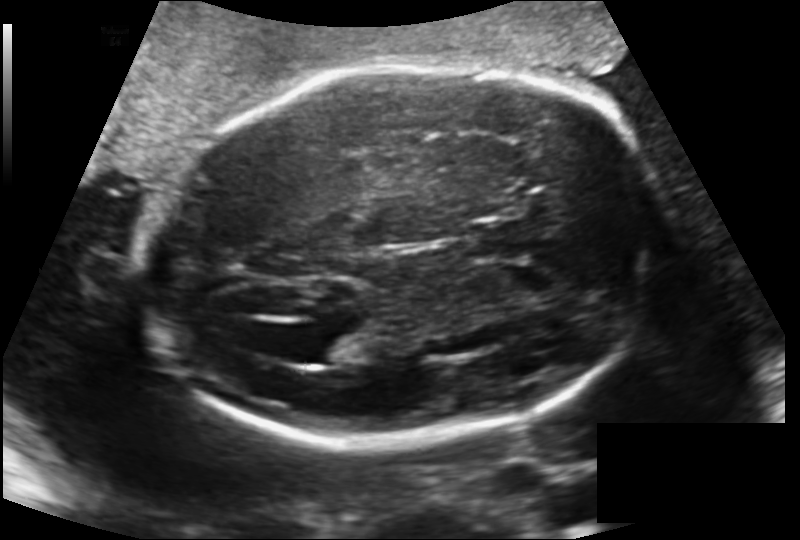
Estimate the fetal head circumference from this 2D ultrasound. Image width: 136.0 mm.

Head circumference: 246.6 mm.